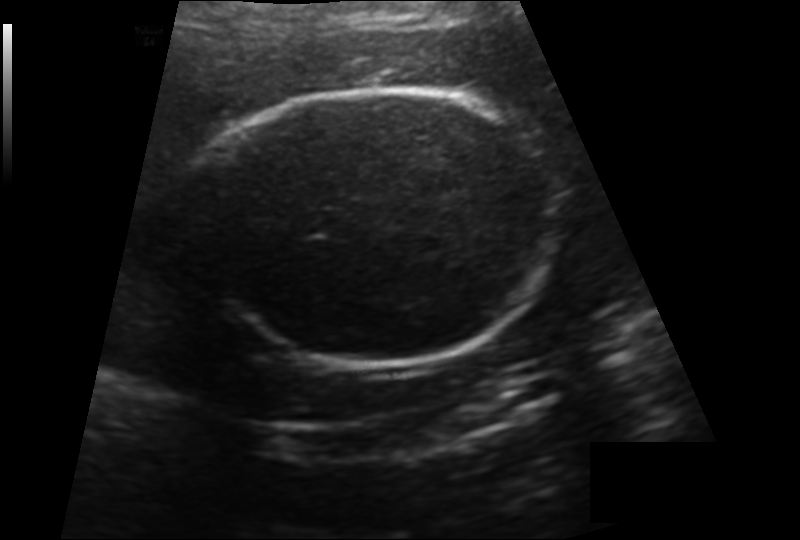
Fetal head ultrasound. Image width: 133.0 mm. Give [x1,y1,x2,y2] bounding boxes for each visible structure among: fetal head, CSP, LV.

Head: [199,87,552,364]